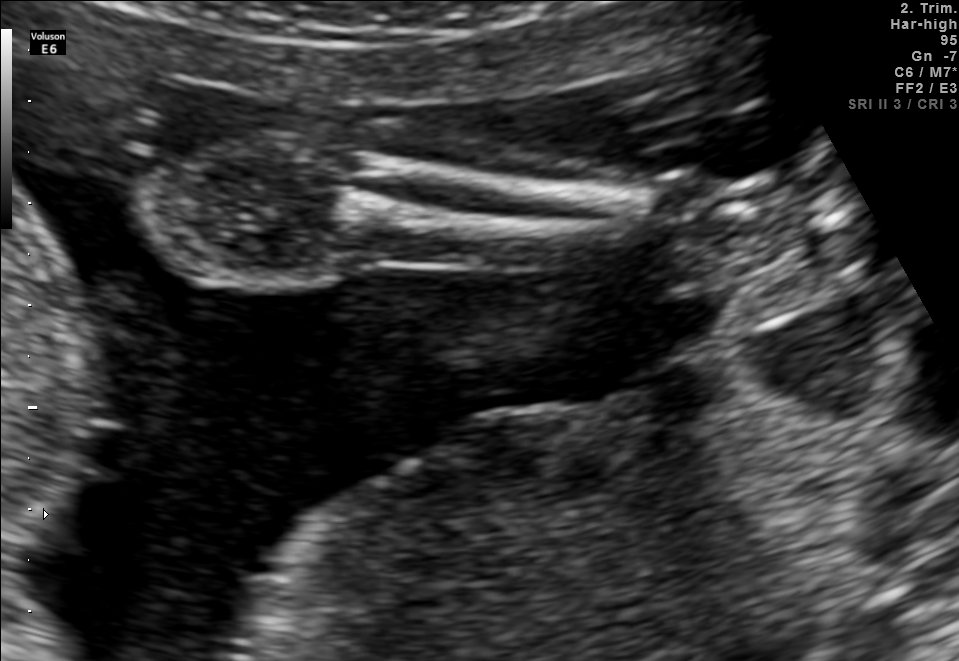
This is a 2D ultrasound frame. Does it show fetal abdomen, fetal brain, fetal femur, fetal thorax, maternal cervix, or other? If it's fetal brain and one of the three standard brain planes (trans-thalamic, trans-cerebellum, trans-ventricular), name which.

Other